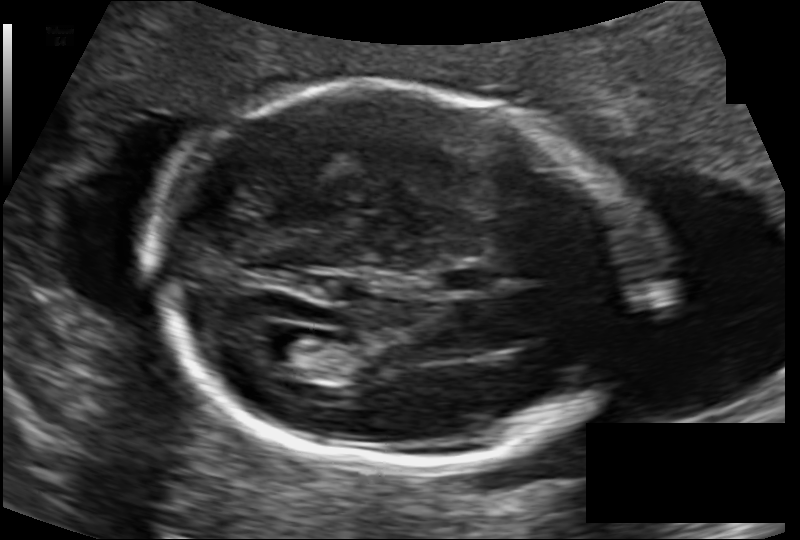
Fetal head ultrasound. Image width: 95.8 mm. Locate the cavum septum pellucidum.

CSP: [442,267,494,292]